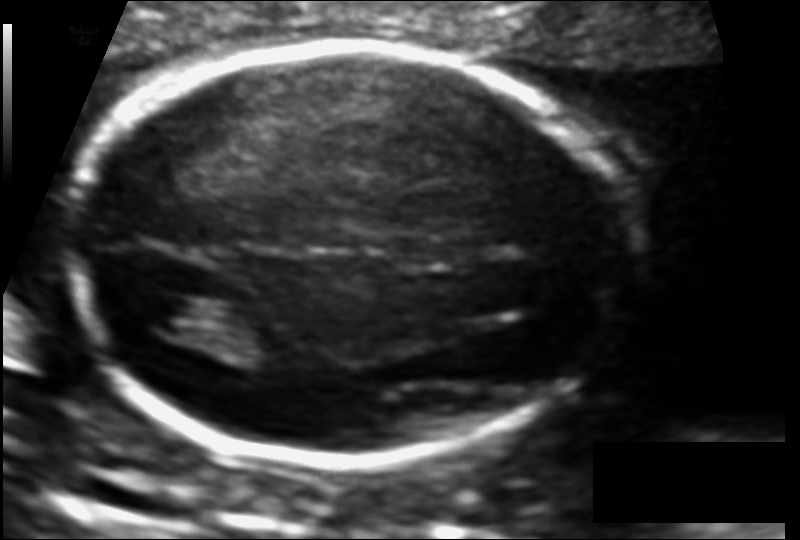
Estimate the fetal head circumference from this 2D ultrasound.

Head circumference: 178.2 mm (image width 88.9 mm).